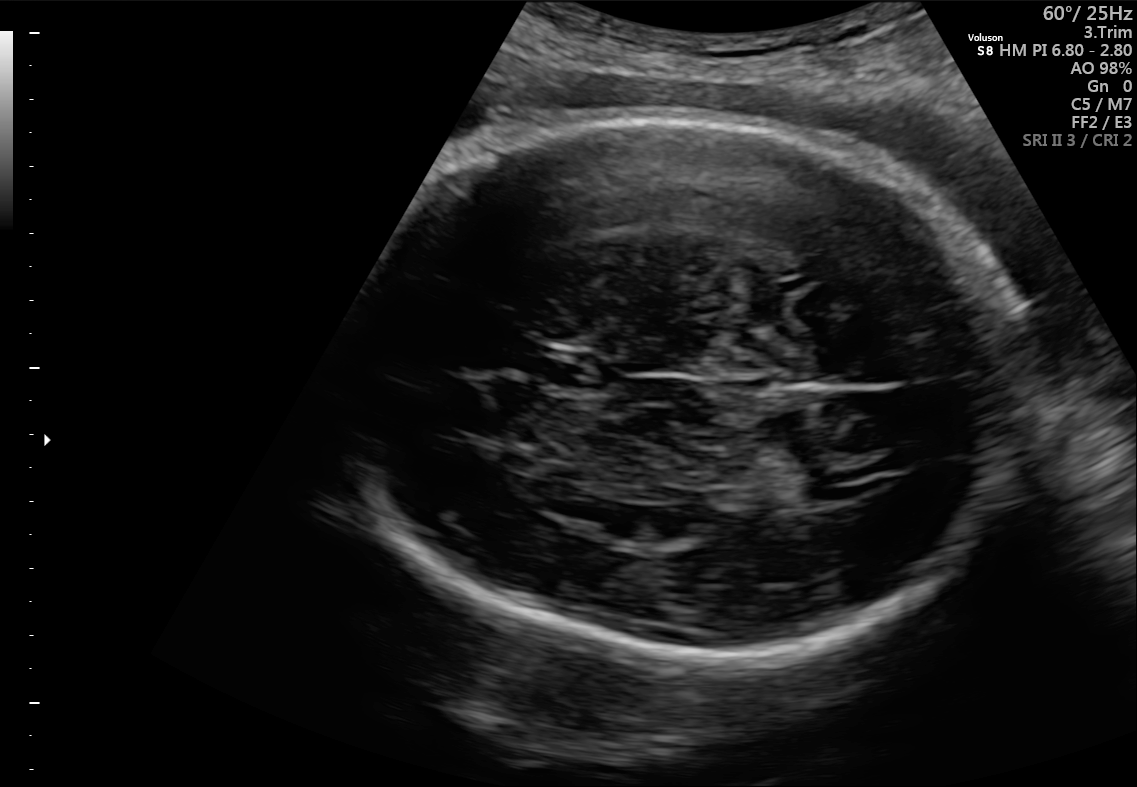
In this fetal brain, trans-thalamic plane, give the bounding box of the cavum septum pellucidum.

[544,348,612,393]